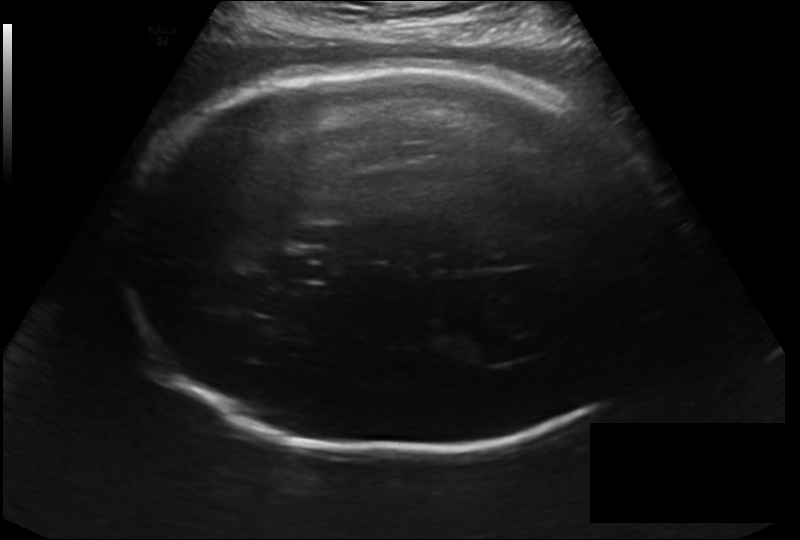
Estimate the fetal head circumference from this 2D ultrasound. Image width: 171.6 mm.

Head circumference: 327.1 mm.